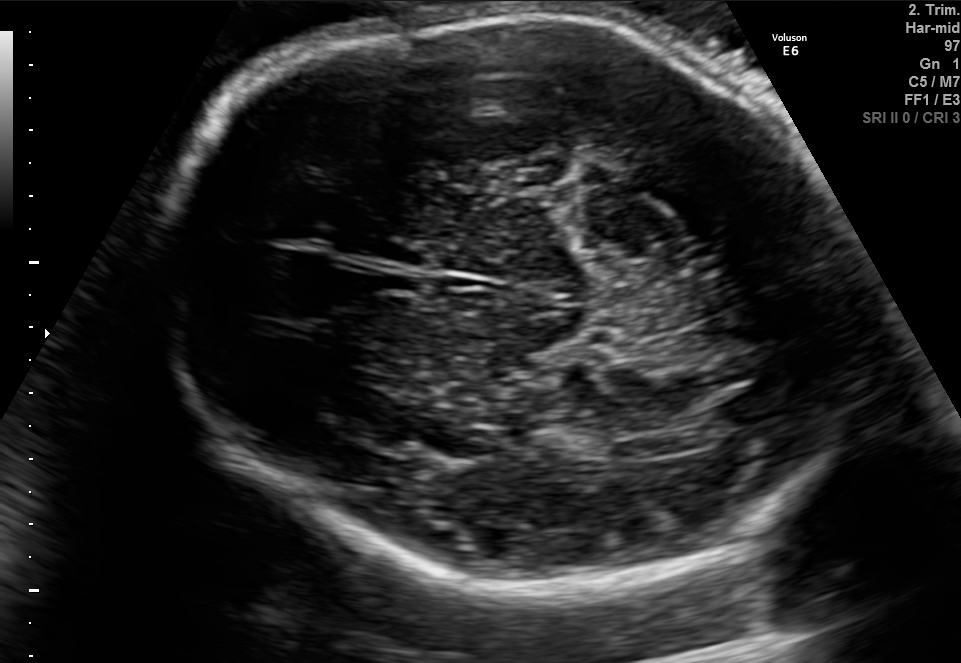
In this fetal brain, trans-thalamic plane, give the bounding box of the fetal head.

[146,13,861,584]